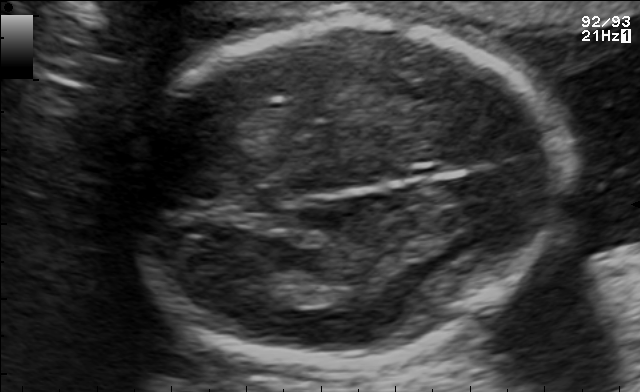
In this fetal brain, trans-thalamic plane, give bounding boxes for the head outline, cavum septum pellucidum (CSP), and lateral ventricle (LV), where visible.

Head: [123,16,561,368]
Lateral ventricle: [250,285,305,308]